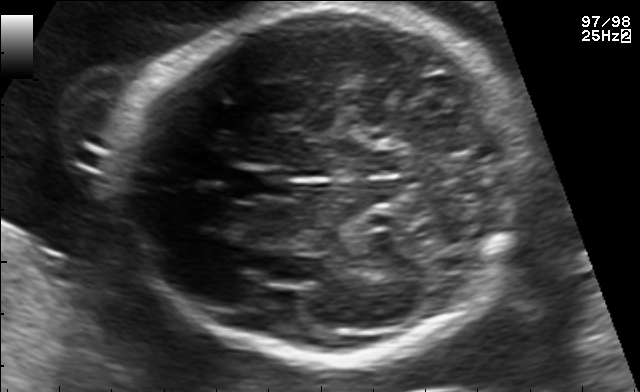
In this fetal brain, trans-thalamic plane, give the bounding box of the fetal head.

[121,7,527,359]